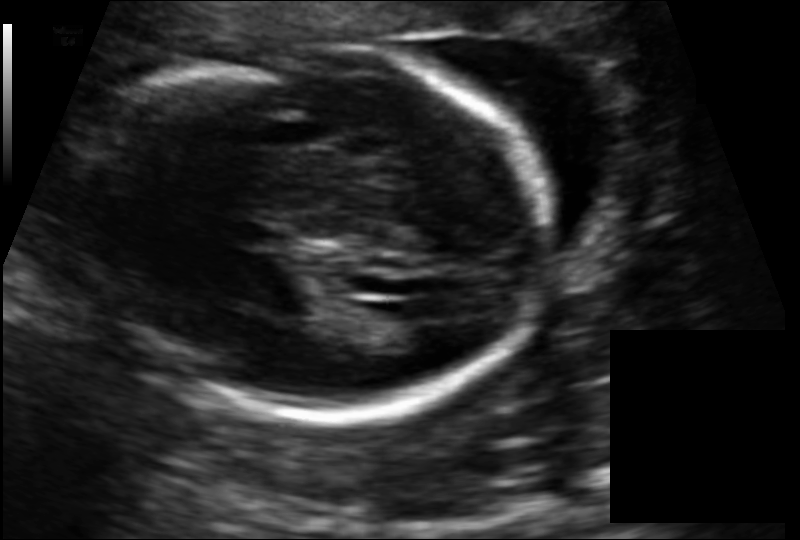
Estimate the fetal head circumference from this 2D ultrasound.

Head circumference: 185.5 mm (image width 108.7 mm).